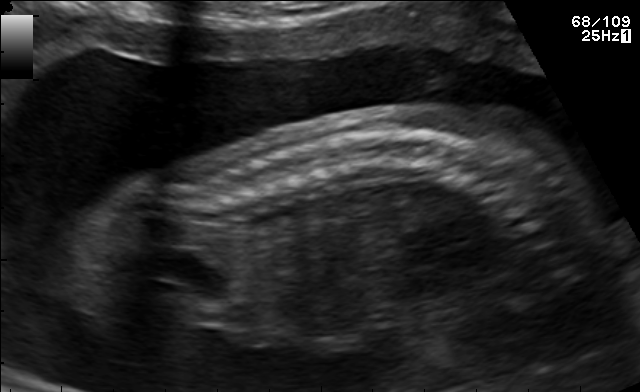
Which standard ultrasound plane is shown: fetal abdomen, fetal brain, fetal femur, fetal thorax, maternal cervix, or other? If it's fetal brain and one of the three standard brain planes (trans-thalamic, trans-cerebellum, trans-ventricular), name which.

Other